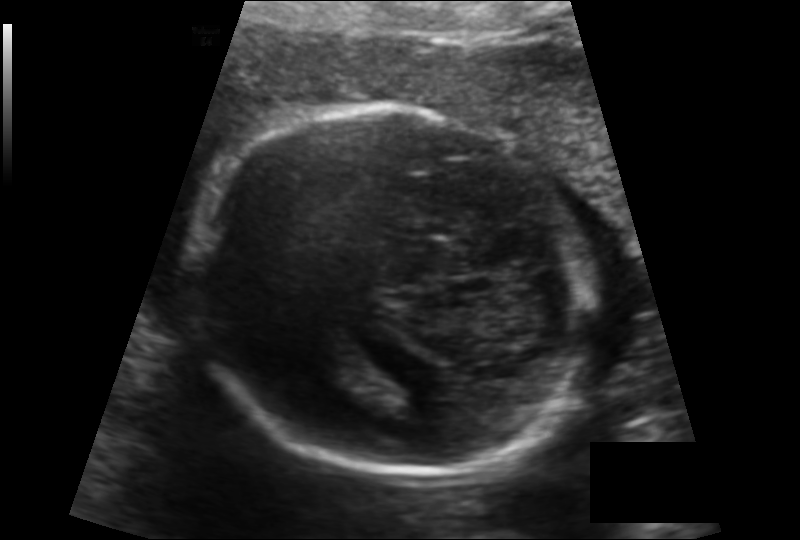
Fetal head ultrasound. Image width: 113.4 mm. Locate the fetal head and, if visible, the cavum septum pellucidum (CSP) and lateral ventricle (LV). Give bounding boxes as [x1,y1,x2,y2].

Head: [189,106,593,473]